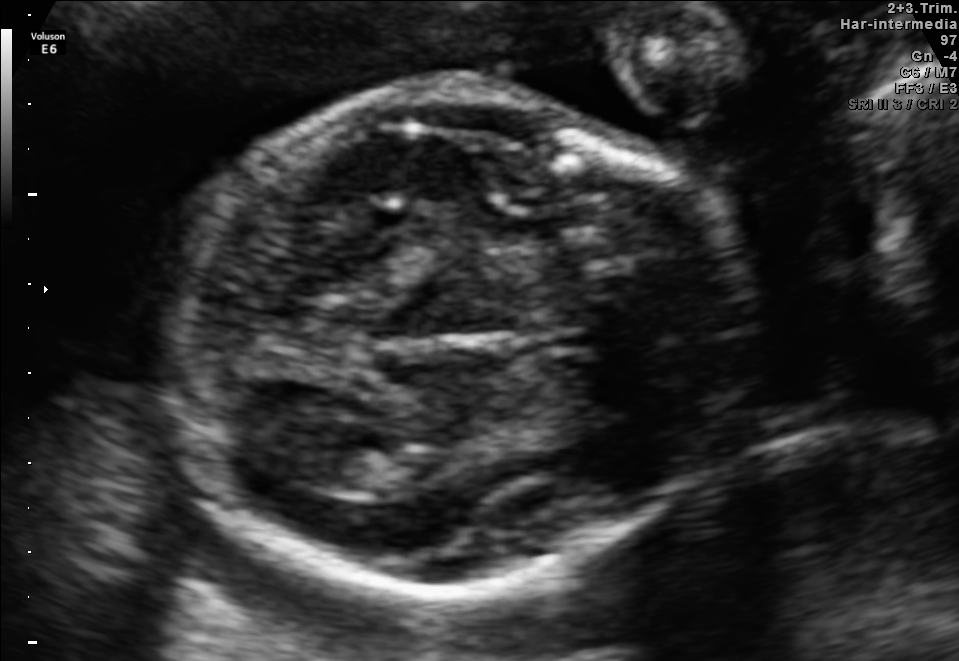
Fetal brain, trans-thalamic plane. Where is the fetal head?

Head bounding box: [161,90,758,601]